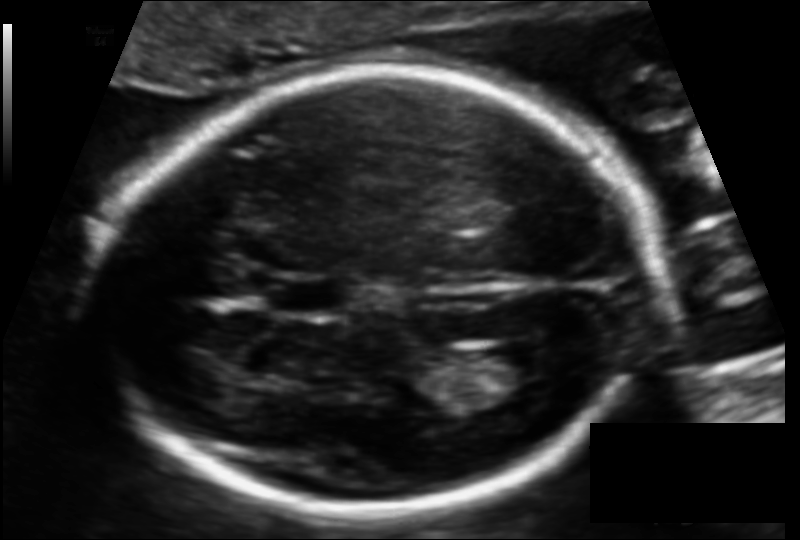
In this fetal head ultrasound, give the bounding box of the lateral ventricle. Image width: 89.8 mm.

[477,331,560,394]